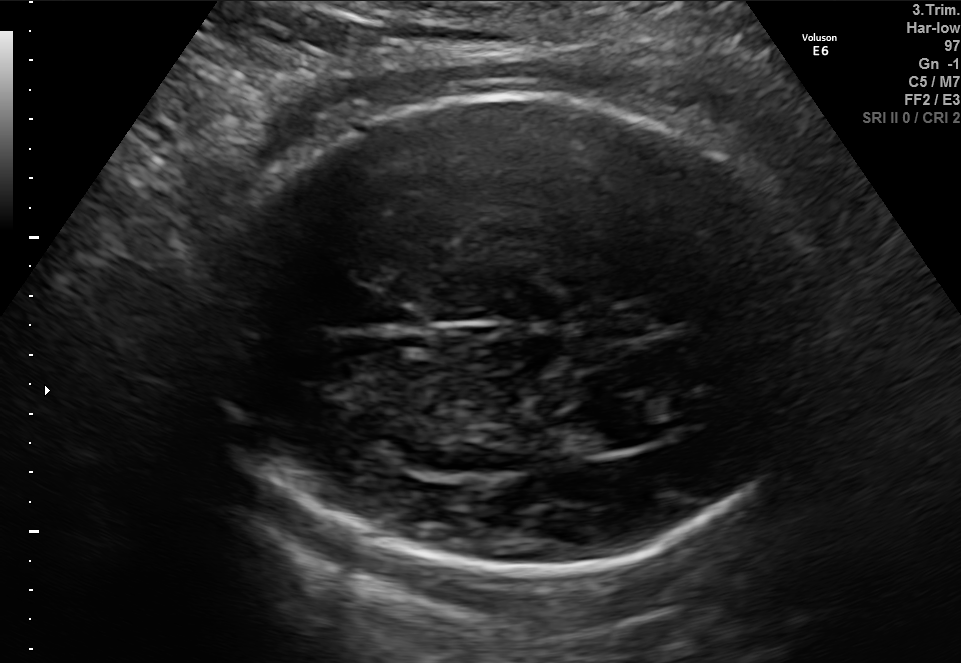
Fetal brain, trans-thalamic plane. Locate the lateral ventricle.

Lateral ventricle: [551,404,637,462]